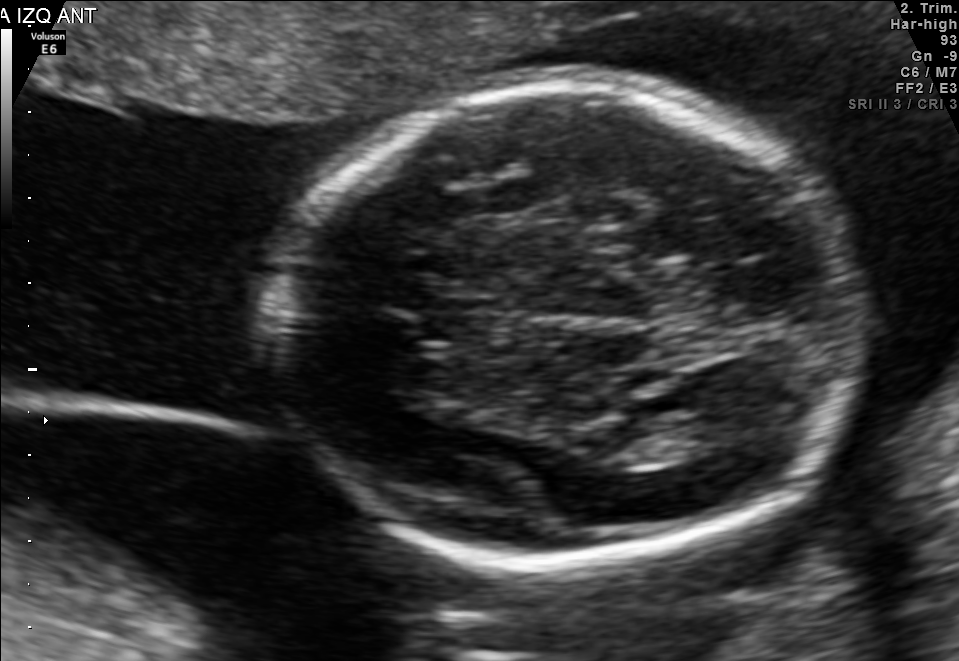
In this fetal brain, trans-thalamic plane, give the bounding box of the lateral ventricle.

[650,400,756,467]